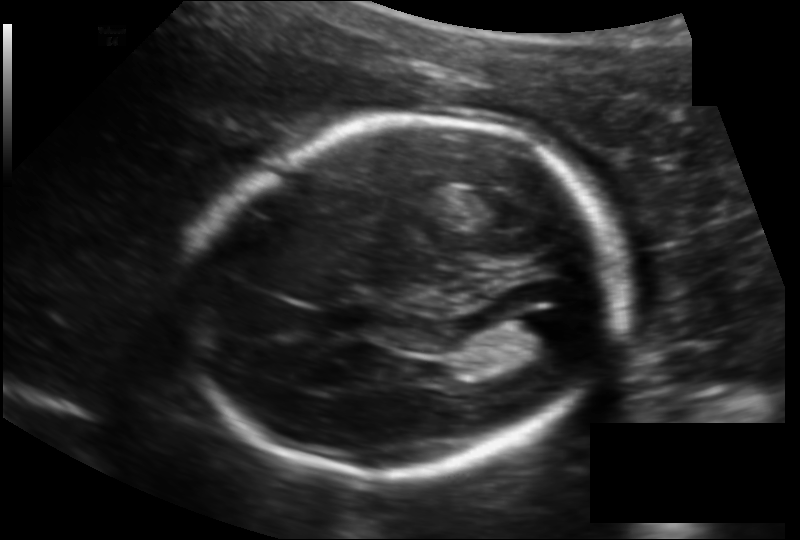
Measure the fetal head circumference shown in this ultrasound image. Image width: 115.9 mm.

Head circumference: 185.8 mm.